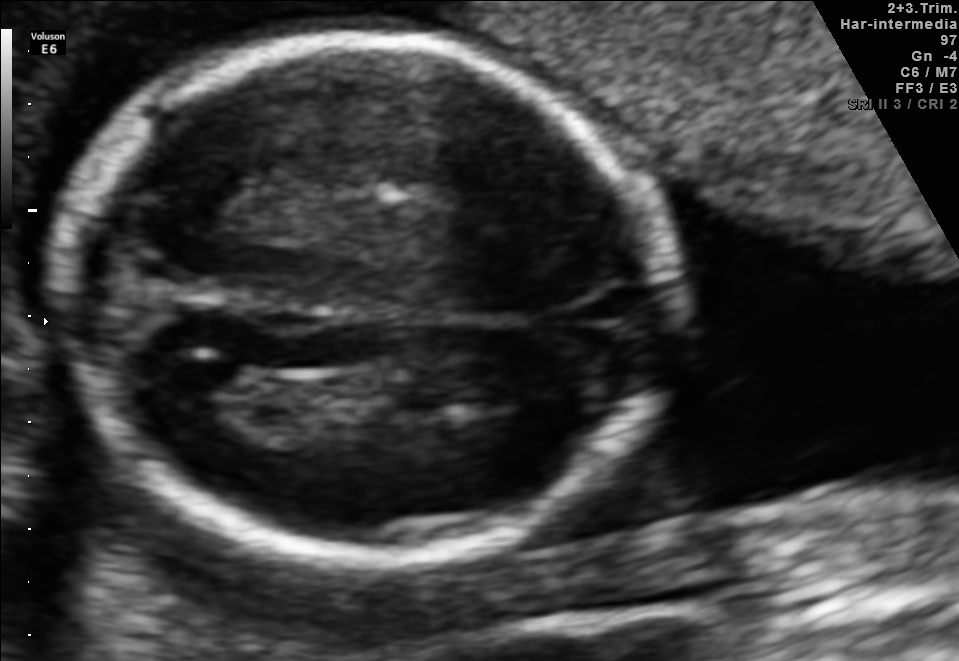
Fetal brain, trans-thalamic plane. Locate the lateral ventricle.

Lateral ventricle: [226,379,361,433]